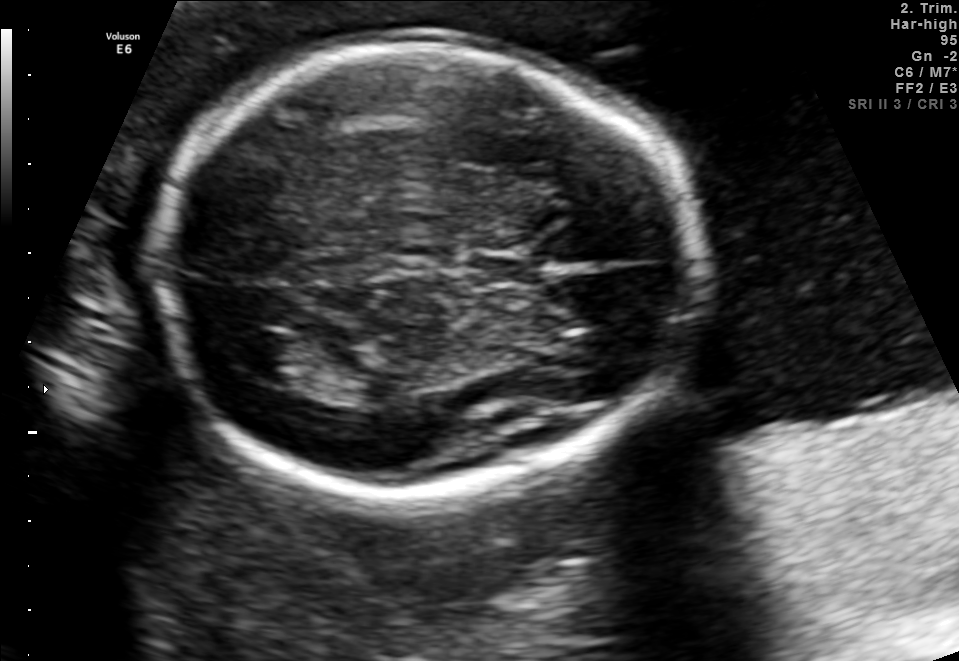
In this fetal brain, trans-thalamic plane, give the bounding box of the lateral ventricle.

[217,320,303,386]